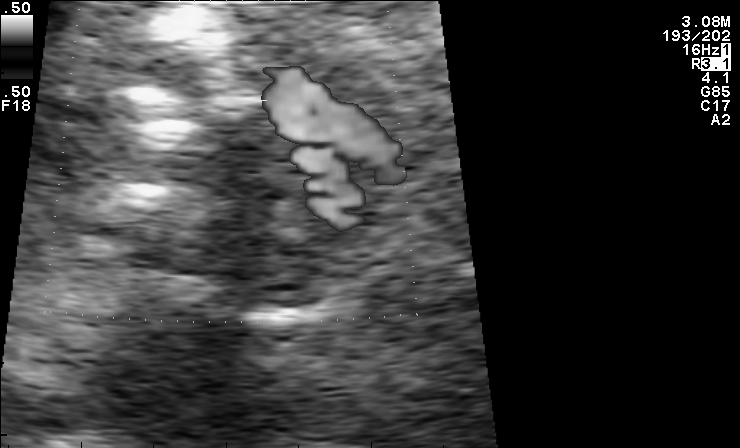
Which standard ultrasound plane is shown: fetal abdomen, fetal brain, fetal femur, fetal thorax, maternal cervix, or other? If it's fetal brain and one of the three standard brain planes (trans-thalamic, trans-cerebellum, trans-ventricular), name which.

Other